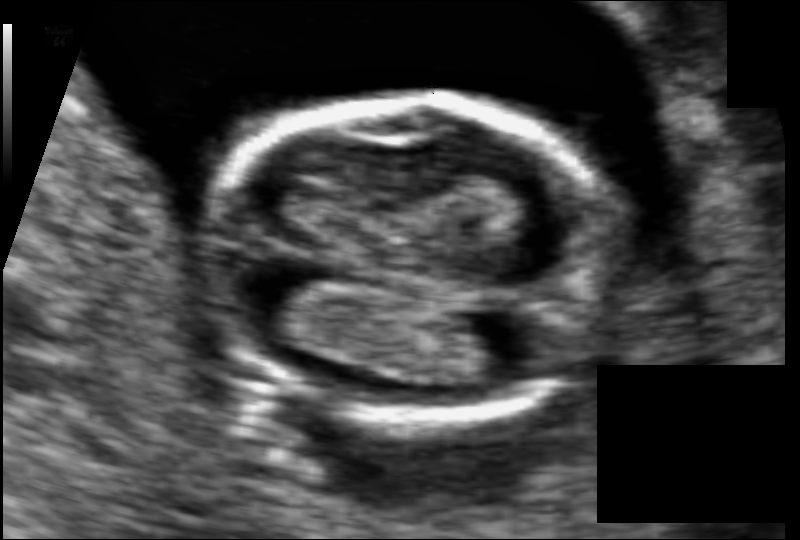
Fetal head ultrasound. Image width: 59.9 mm. Where is the fetal head?

Head bounding box: [209,97,630,418]